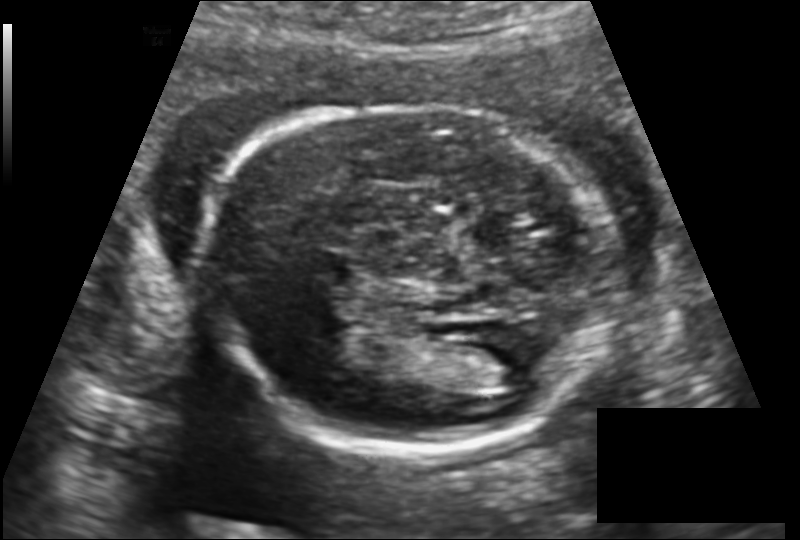
Estimate the fetal head circumference from this 2D ultrasound. Image width: 111.5 mm.

Head circumference: 171.1 mm.